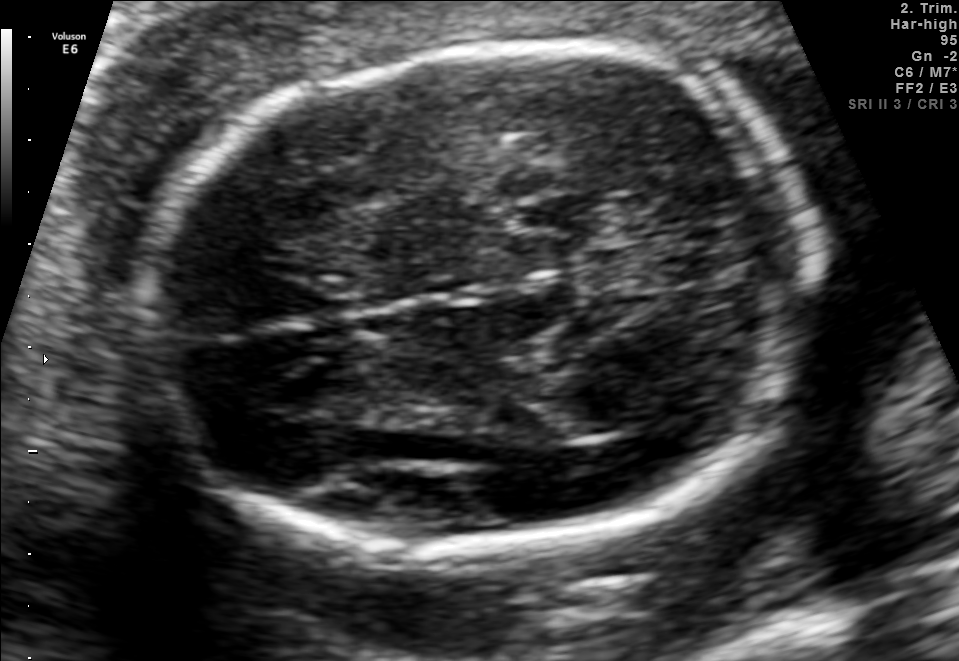
Fetal brain, trans-thalamic plane. Locate the lateral ventricle.

Lateral ventricle: [527,381,640,448]